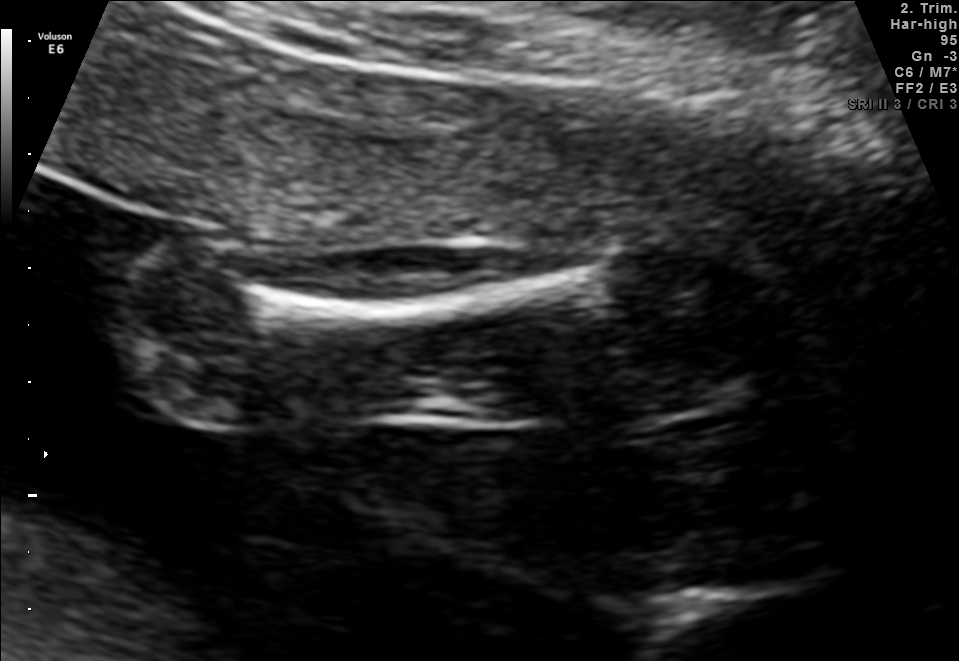
Identify the standard plane in this ultrasound image: fetal abdomen, fetal brain, fetal femur, fetal thorax, maternal cervix, or other. If it's fetal brain and one of the three standard brain planes (trans-thalamic, trans-cerebellum, trans-ventricular), name which.

Fetal femur